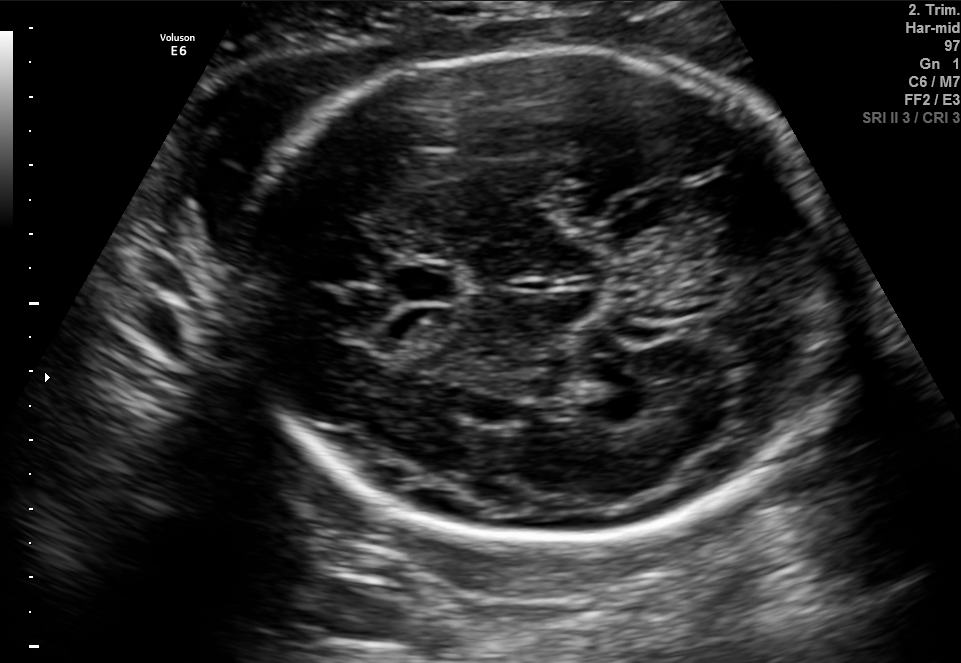
Fetal brain, trans-thalamic plane. Where is the cavum septum pellucidum?

CSP bounding box: [395,266,458,300]